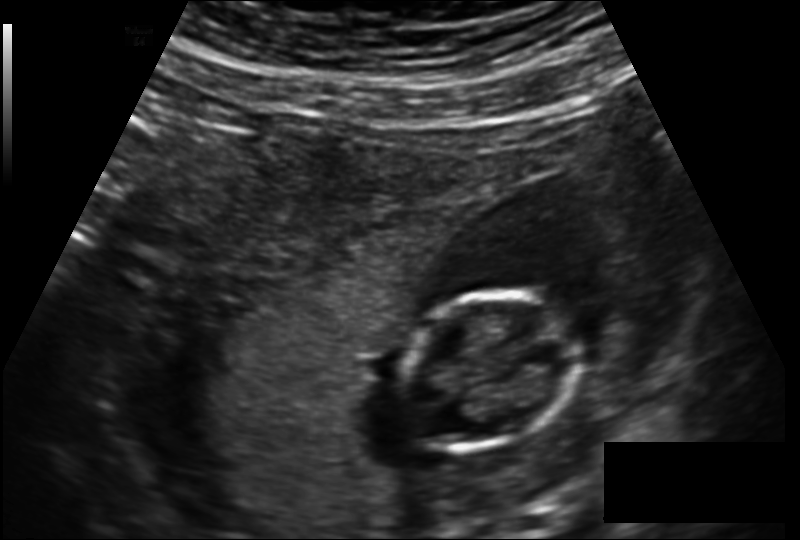
What is the fetal head circumference? Image width is 128.2 mm.

89.8 mm